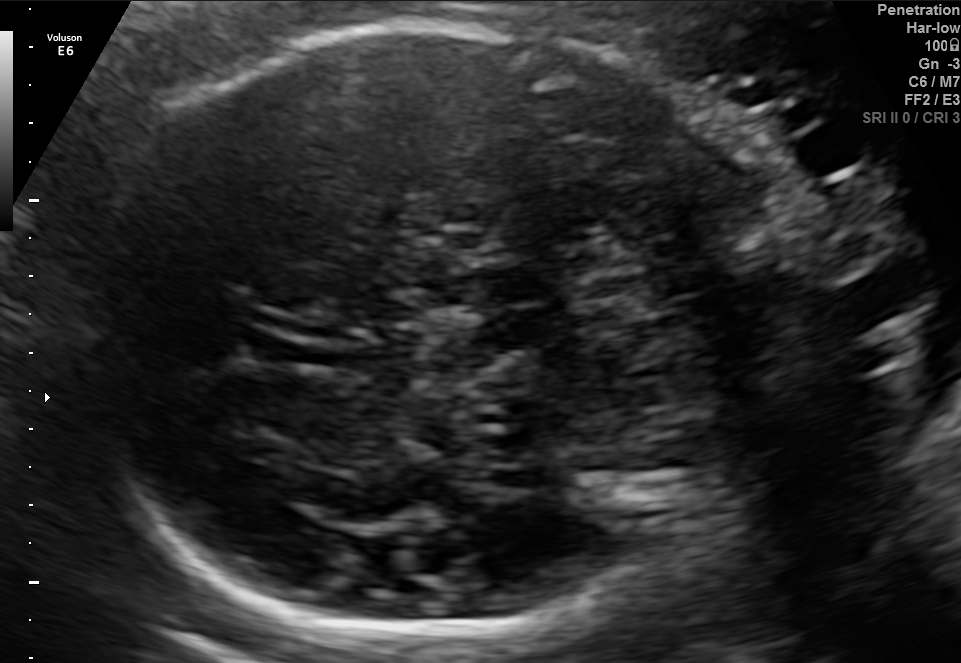
In this fetal brain, trans-thalamic plane, give bounding boxes for the head outline, cavum septum pellucidum (CSP), and lateral ventricle (LV), where visible.

Head: [74,25,775,640]